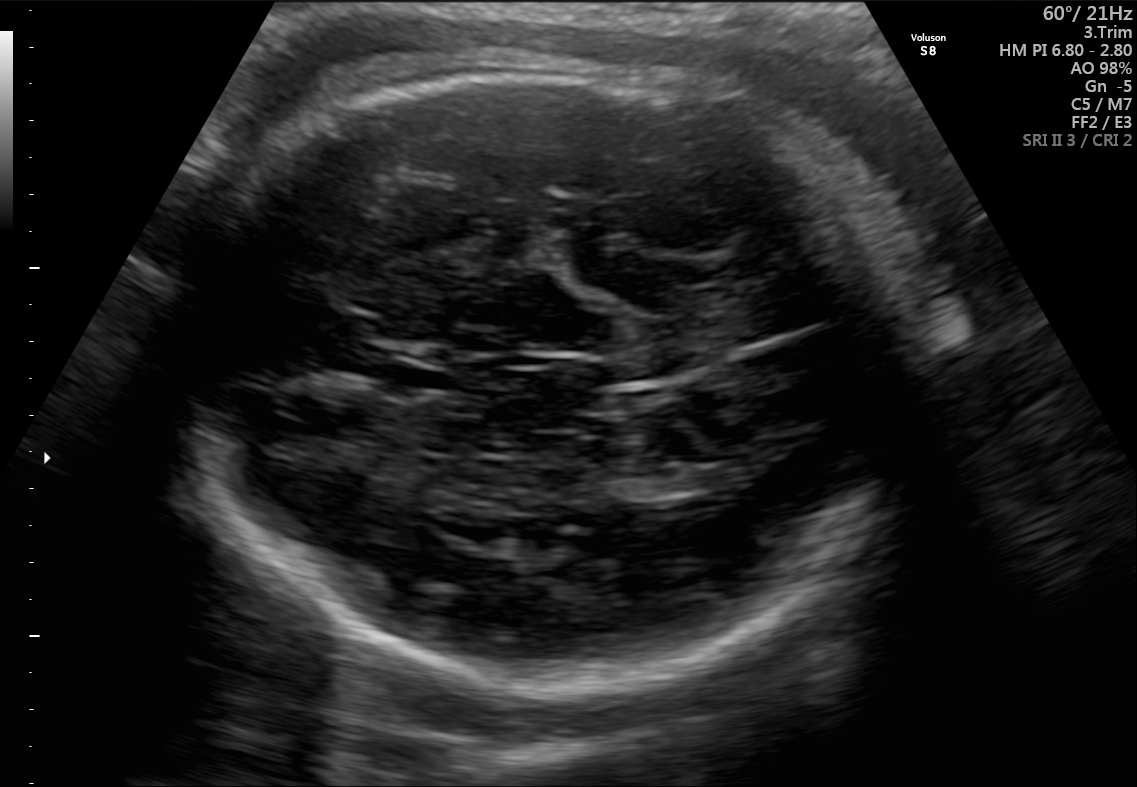
Fetal brain, trans-thalamic plane. Give [x1,y1,x2,y2] bounding boxes for each visible structure among: fetal head, CSP, LV.

Head: [167,67,918,682]
CSP: [380,355,457,396]
Lateral ventricle: [687,456,753,493]